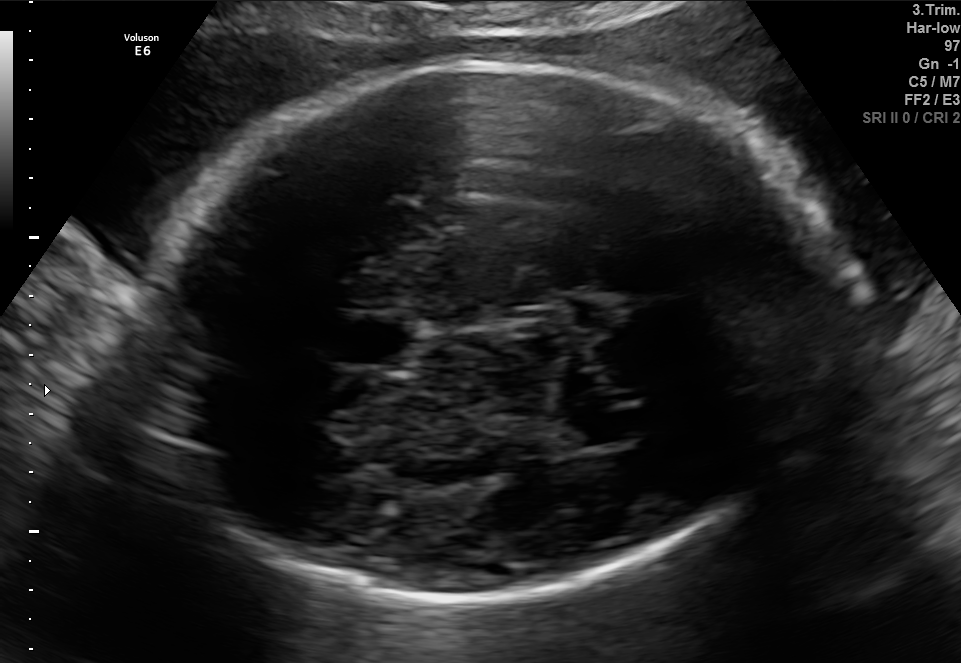
Identify the standard plane in this ultrasound image: fetal abdomen, fetal brain, fetal femur, fetal thorax, maternal cervix, or other. If it's fetal brain and one of the three standard brain planes (trans-thalamic, trans-cerebellum, trans-ventricular), name which.

Fetal brain (trans-thalamic plane)